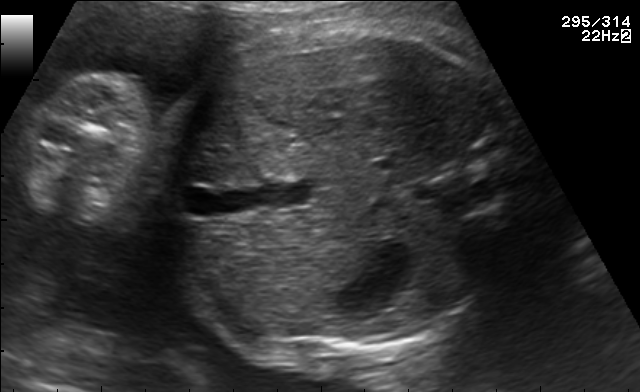
Which standard ultrasound plane is shown: fetal abdomen, fetal brain, fetal femur, fetal thorax, maternal cervix, or other? If it's fetal brain and one of the three standard brain planes (trans-thalamic, trans-cerebellum, trans-ventricular), name which.

Fetal abdomen